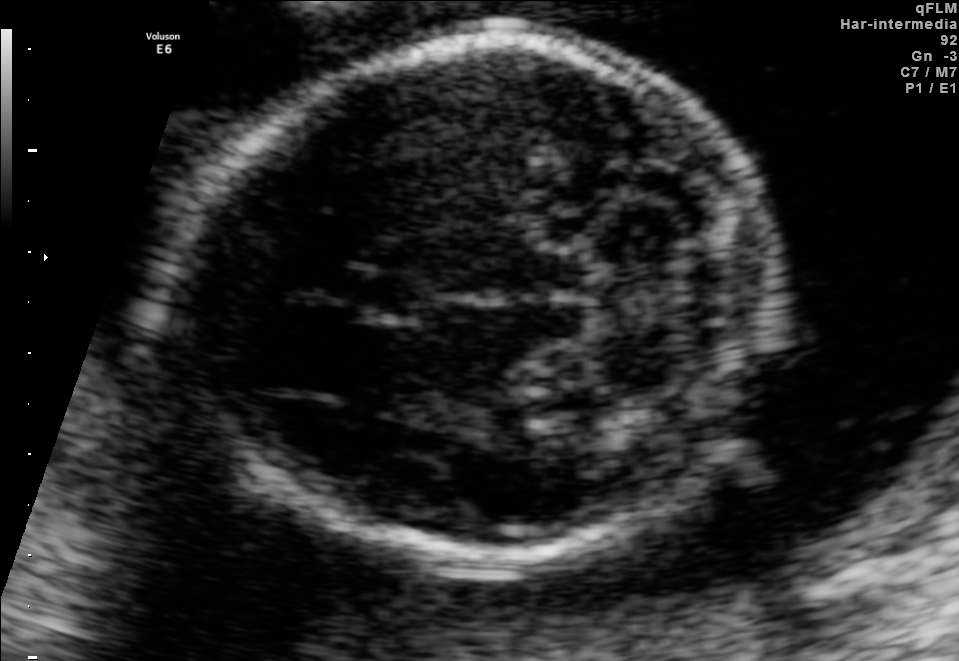
Fetal brain, trans-cerebellum plane. Locate the cavum septum pellucidum.

CSP: [344,265,433,327]